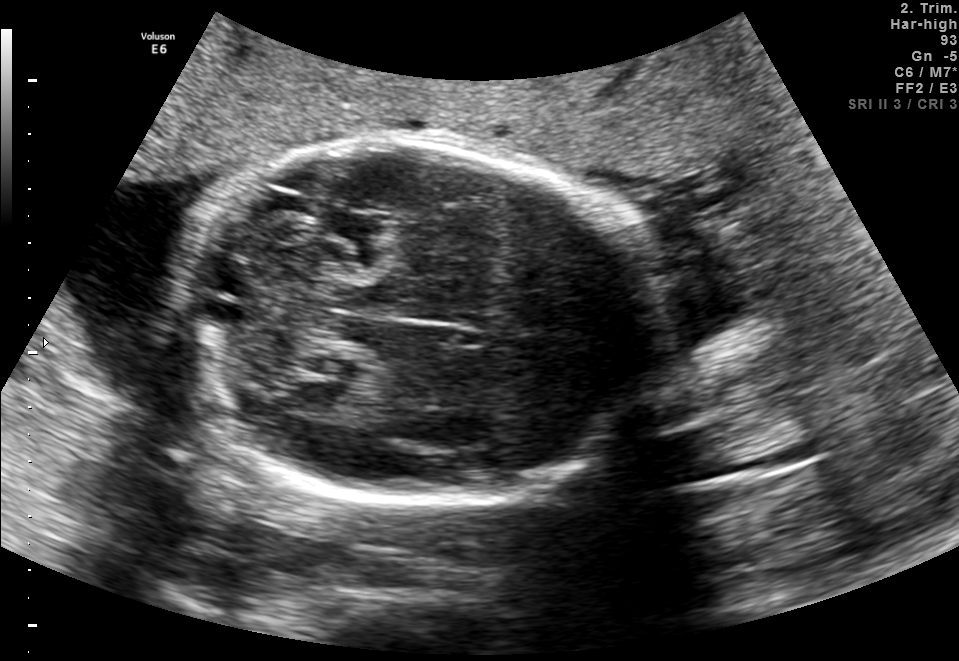
In this fetal brain, trans-cerebellum plane, give bounding boxes for the head outline, cavum septum pellucidum (CSP), and lateral ventricle (LV), where visible.

Head: [175,140,644,503]